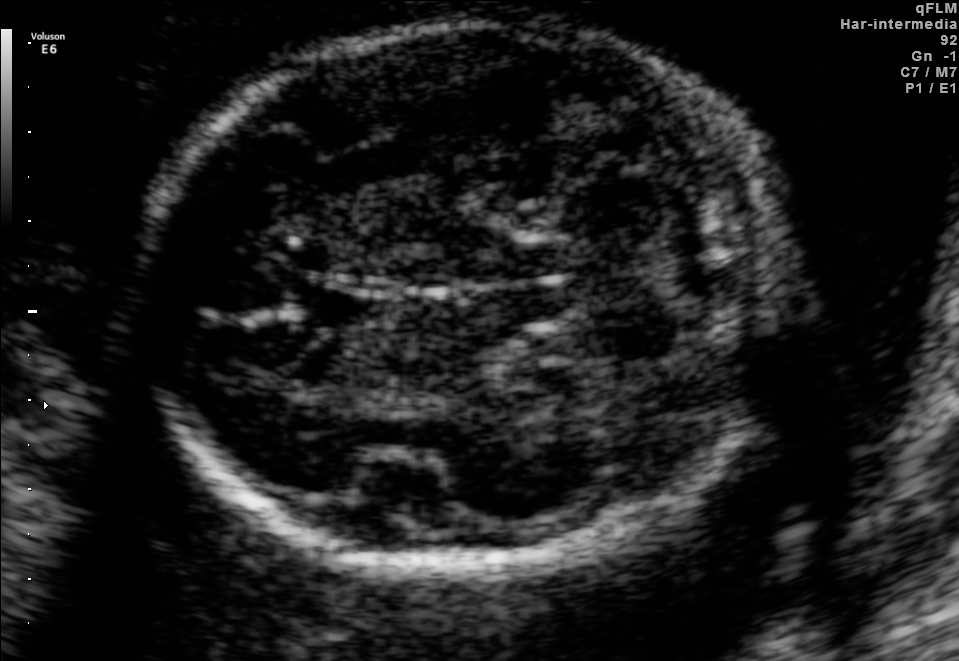
Fetal brain, trans-cerebellum plane. Locate the cavum septum pellucidum.

CSP: [289,284,390,333]